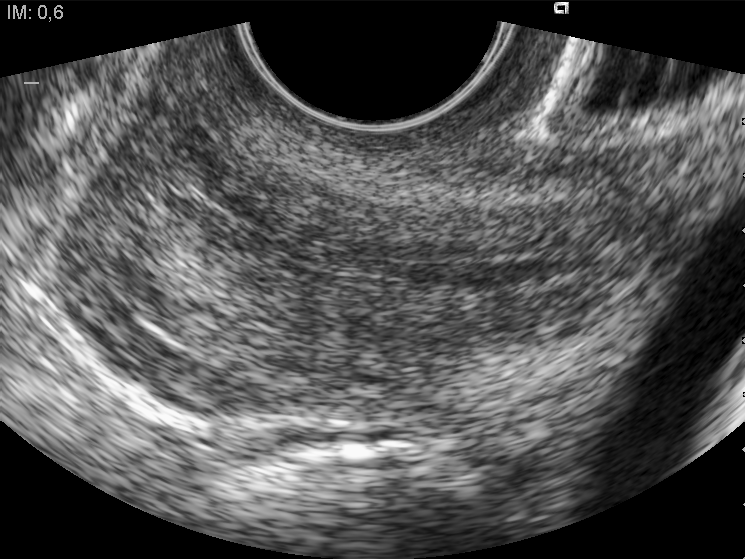
Identify the standard plane in this ultrasound image: fetal abdomen, fetal brain, fetal femur, fetal thorax, maternal cervix, or other. If it's fetal brain and one of the three standard brain planes (trans-thalamic, trans-cerebellum, trans-ventricular), name which.

Maternal cervix